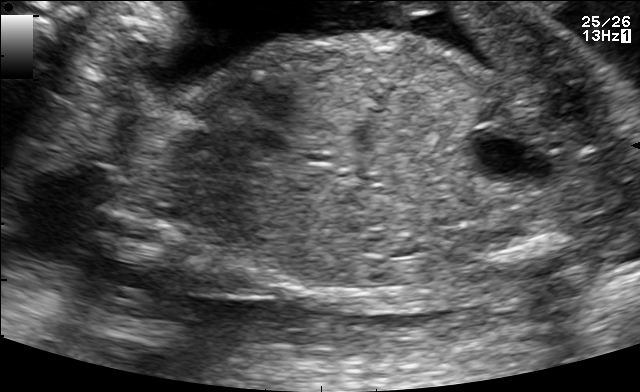
Which standard ultrasound plane is shown: fetal abdomen, fetal brain, fetal femur, fetal thorax, maternal cervix, or other? If it's fetal brain and one of the three standard brain planes (trans-thalamic, trans-cerebellum, trans-ventricular), name which.

Other